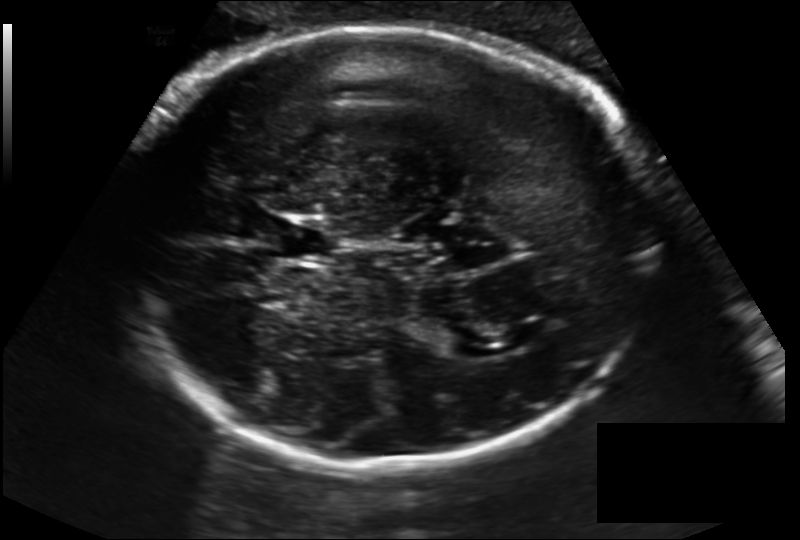
What is the fetal head circumference? Image width is 155.1 mm.

300.0 mm